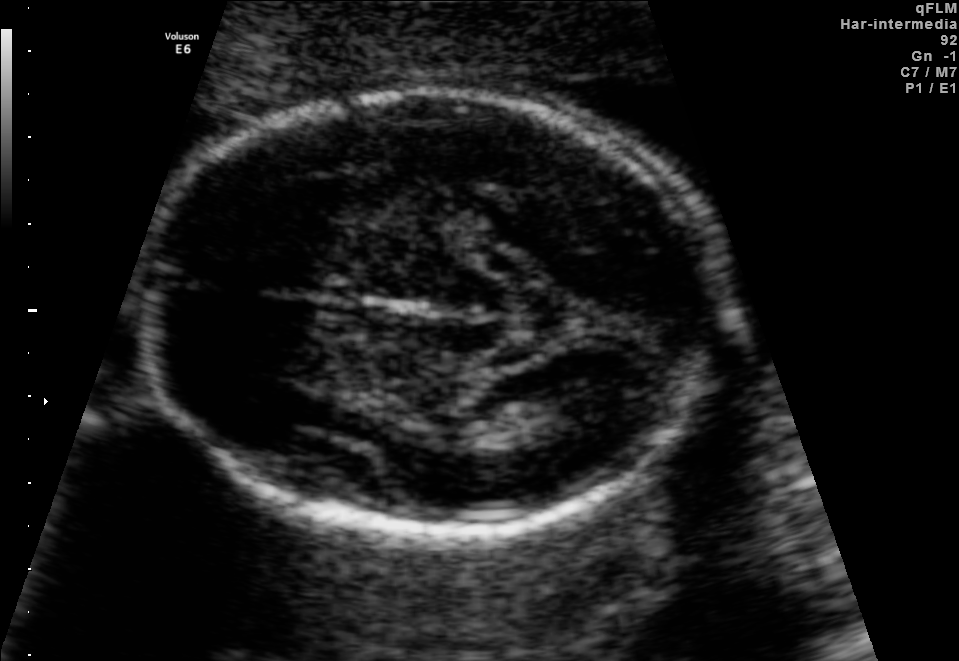
Fetal brain, trans-thalamic plane. Where is the lateral ventricle?

Lateral ventricle bounding box: [521,371,625,446]